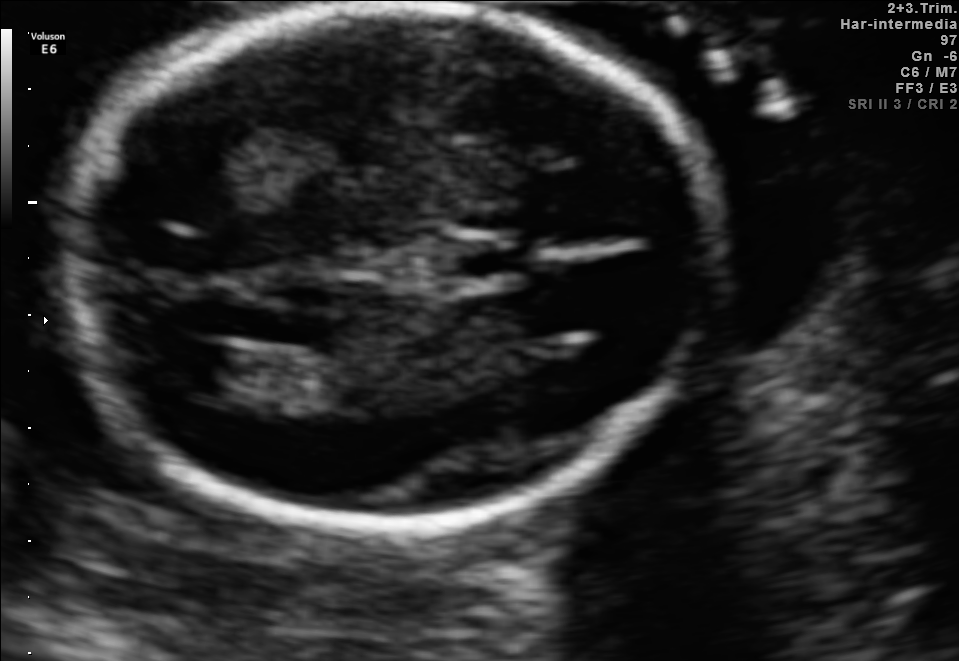
In this fetal brain, trans-ventricular plane, give the bounding box of the cavum septum pellucidum.

[448,243,521,275]